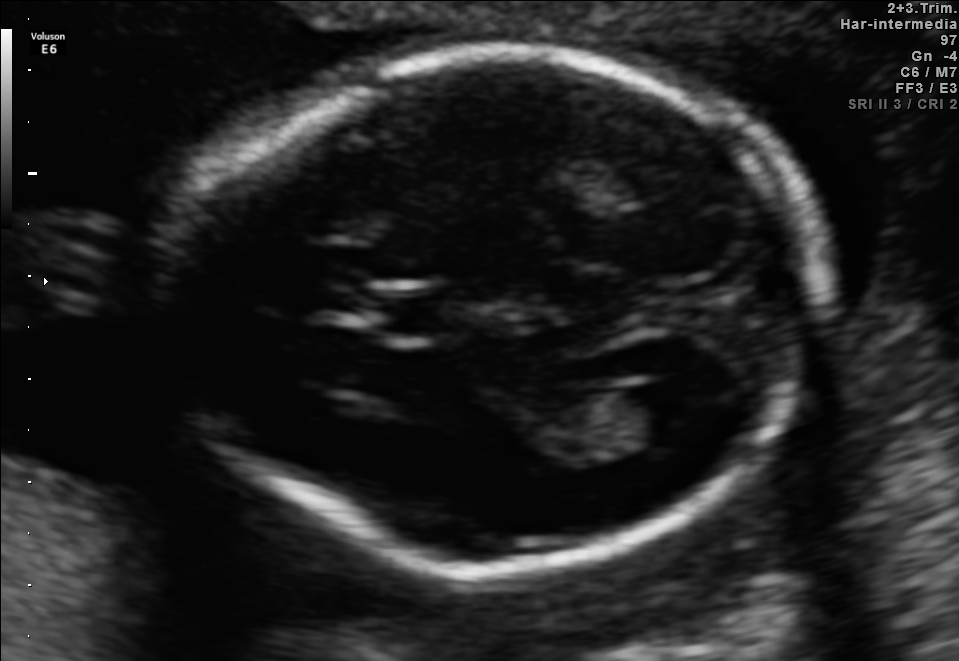
Fetal brain, trans-ventricular plane. Where is the fetal head?

Head bounding box: [149,37,840,588]